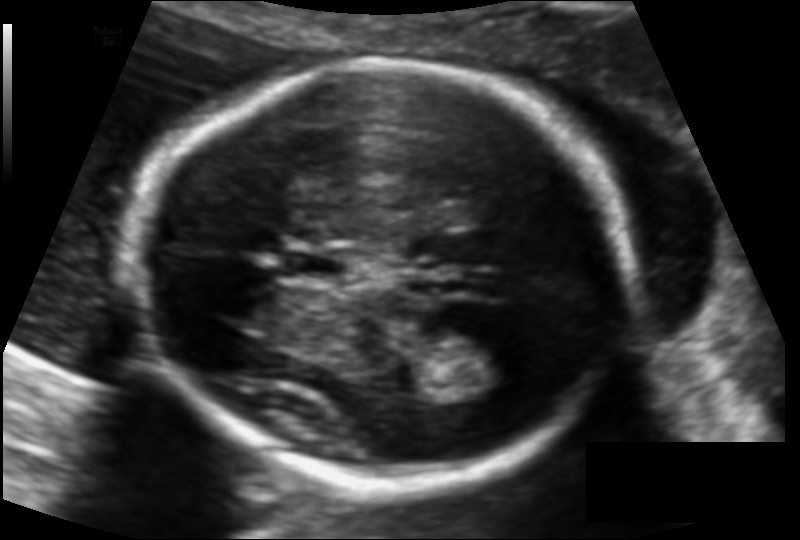
In this fetal head ultrasound, give bounding boxes for the head outline, cavum septum pellucidum (CSP), and lateral ventricle (LV), where visible. Image width: 90.8 mm.

Head: [141,60,631,482]
CSP: [284,249,346,283]